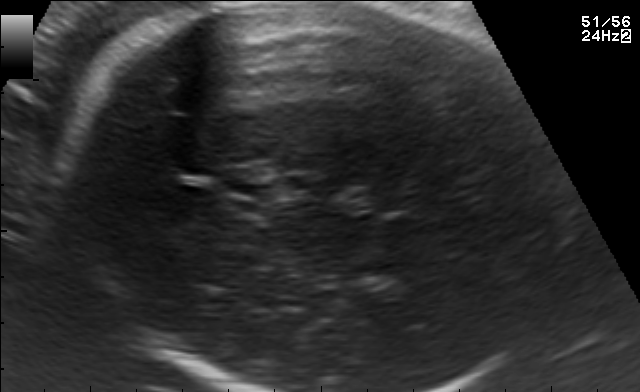
Fetal brain, trans-thalamic plane. Locate the fetal head.

Head: [69,4,553,391]